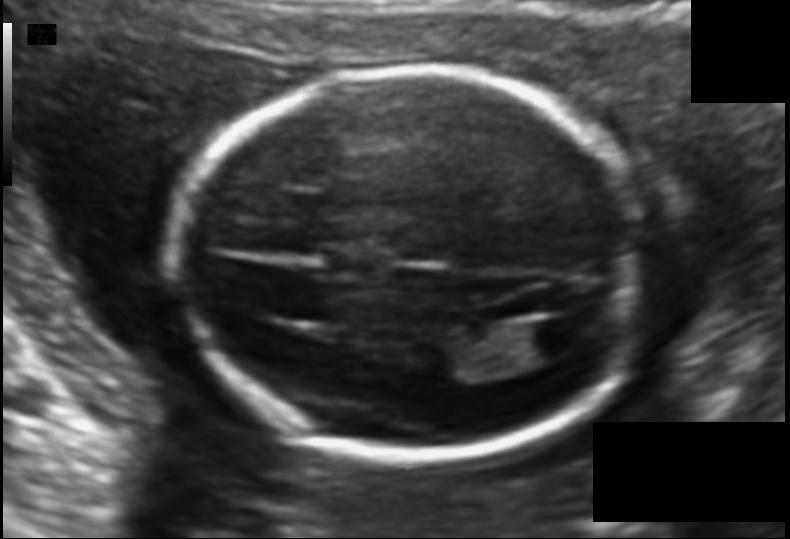
What is the fetal head circumference? Image width is 95.9 mm.

170.2 mm